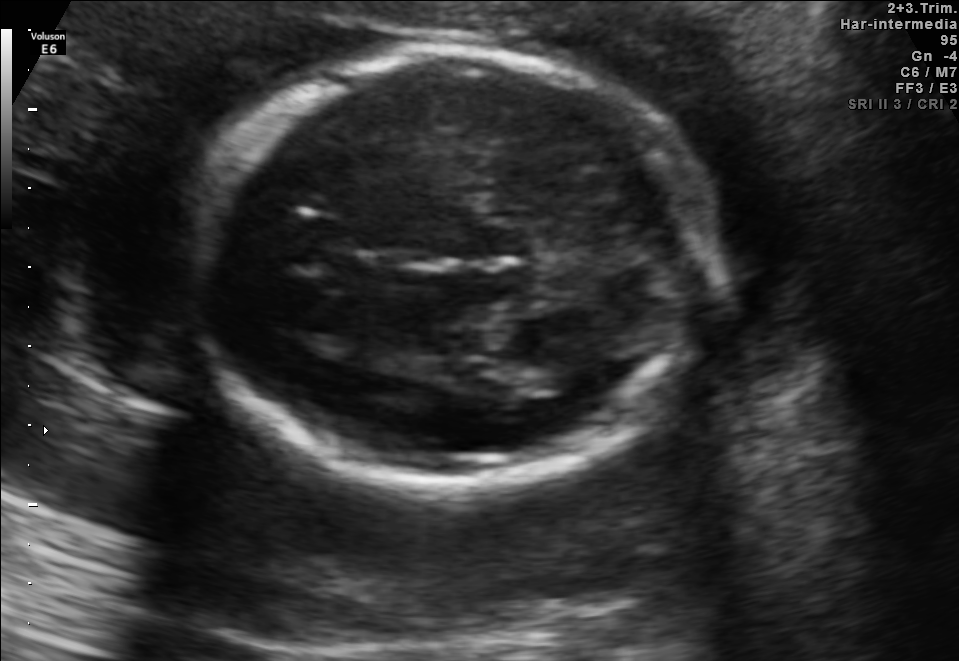
In this fetal brain, trans-thalamic plane, give the bounding box of the fetal head.

[194,46,709,485]